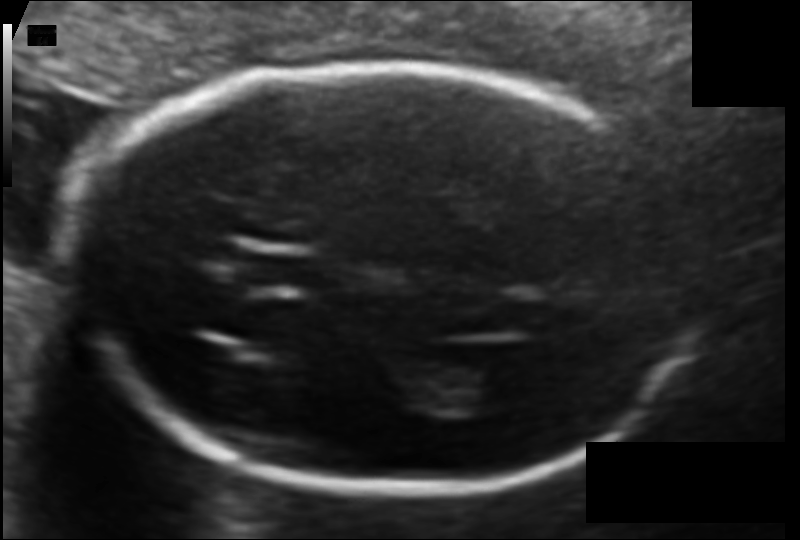
Measure the fetal head circumference shown in this ultrasound image. Image width: 82.7 mm.

Head circumference: 177.8 mm.